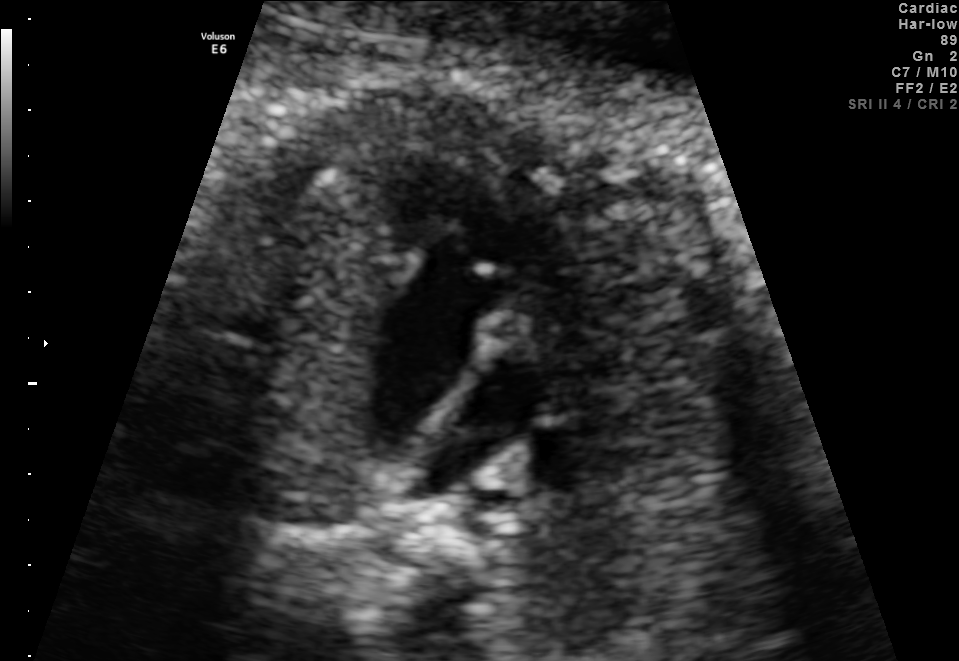
Identify the standard plane in this ultrasound image: fetal abdomen, fetal brain, fetal femur, fetal thorax, maternal cervix, or other. If it's fetal brain and one of the three standard brain planes (trans-thalamic, trans-cerebellum, trans-ventricular), name which.

Fetal thorax